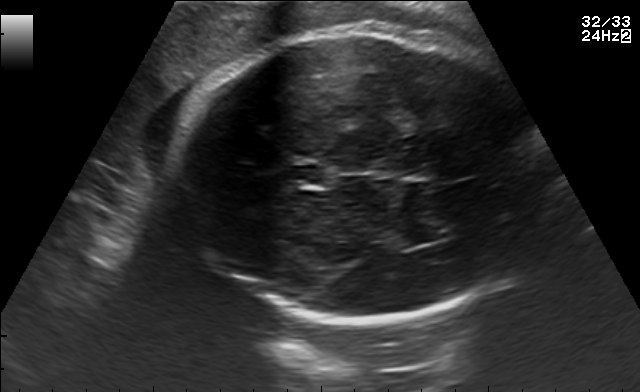
Fetal brain, trans-thalamic plane. Locate the fetal head and, if visible, the cavum septum pellucidum (CSP) and lateral ventricle (LV). Give bounding boxes as [x1,y1,x2,y2].

Head: [168,29,545,320]
CSP: [284,165,323,184]
Lateral ventricle: [391,220,452,252]